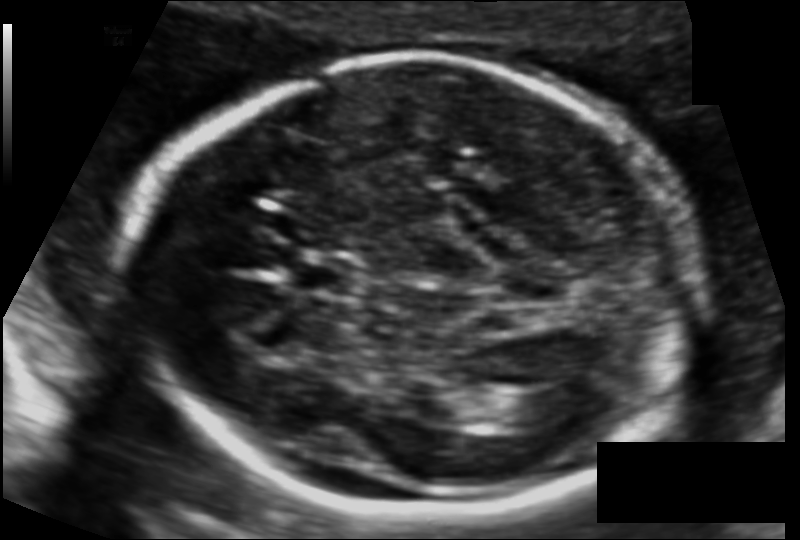
What is the fetal head circumference? Image width is 89.5 mm.

184.1 mm